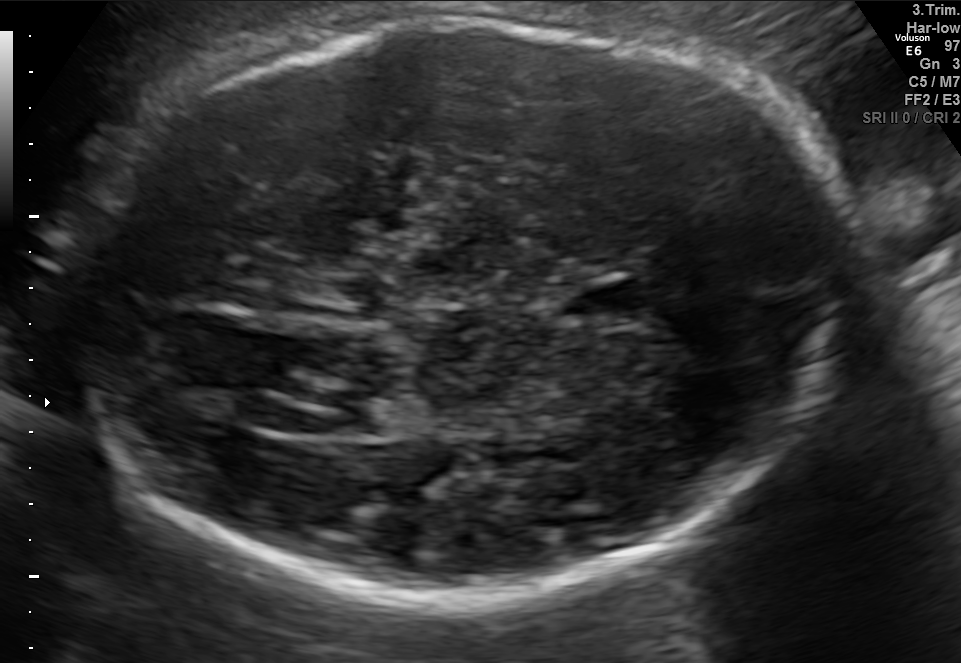
Fetal brain, trans-ventricular plane. Locate the fetal head and, if visible, the cavum septum pellucidum (CSP) and lateral ventricle (LV). Give bounding boxes as [x1,y1,x2,y2].

Head: [54,11,867,618]